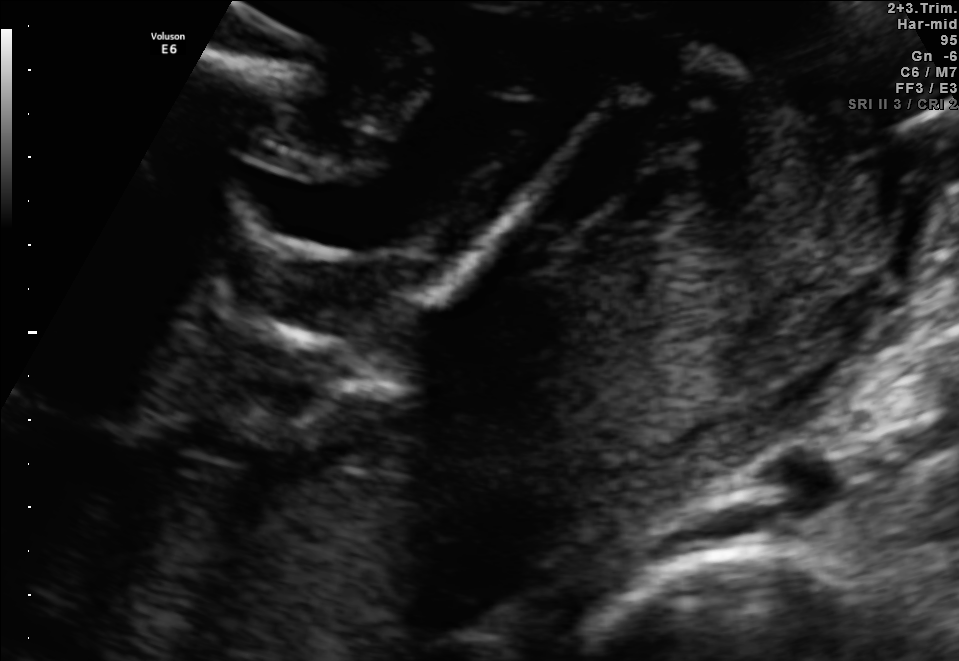
This is a 2D ultrasound frame. Does it show fetal abdomen, fetal brain, fetal femur, fetal thorax, maternal cervix, or other? If it's fetal brain and one of the three standard brain planes (trans-thalamic, trans-cerebellum, trans-ventricular), name which.

Other